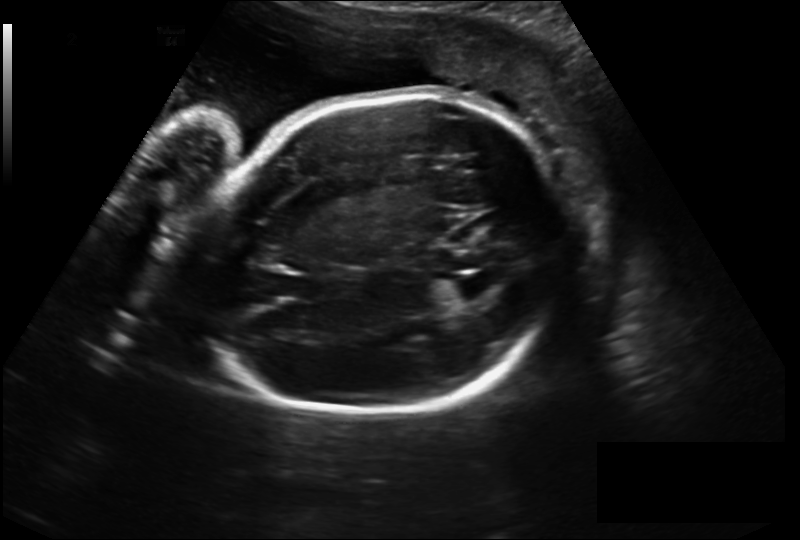
From this fetal ultrasound, estimate the head circumference (image width 184.2 mm).

Head circumference: 258.1 mm.